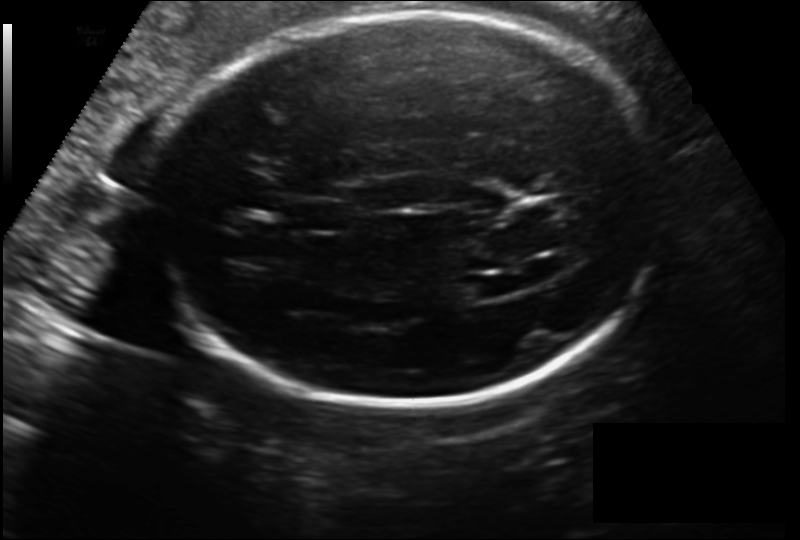
Fetal head ultrasound. Image width: 149.1 mm. Locate the fetal head.

Head: [148,14,662,405]